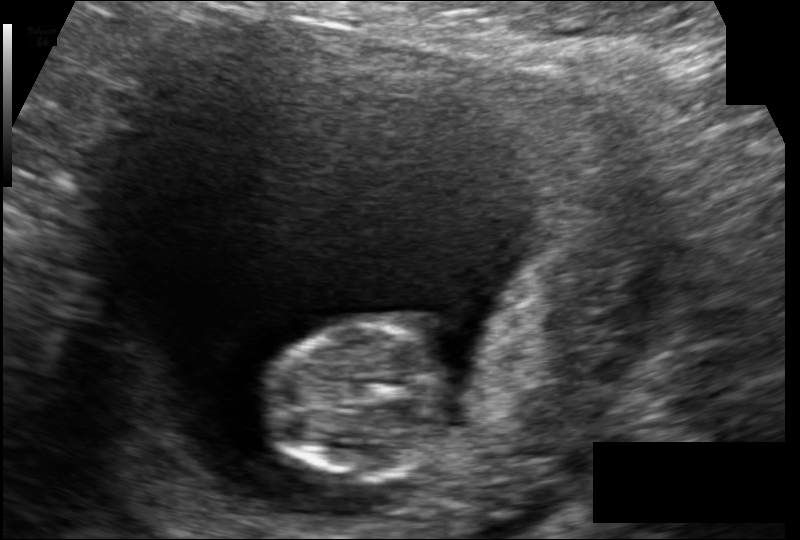
In this fetal head ultrasound, give bounding boxes for the head outline, cavum septum pellucidum (CSP), and lateral ventricle (LV), where visible. Image width: 93.6 mm.

Head: [263,323,449,482]